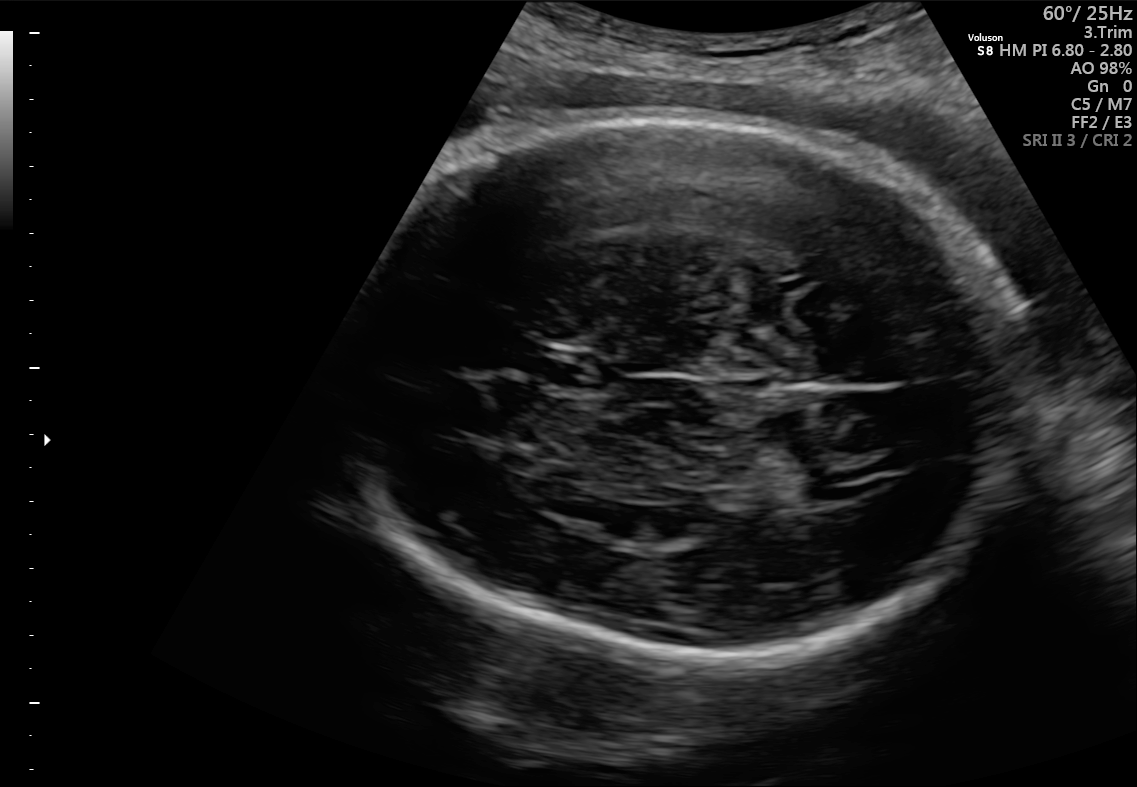
Fetal brain, trans-thalamic plane. Where is the fetal head?

Head bounding box: [340,117,1029,663]